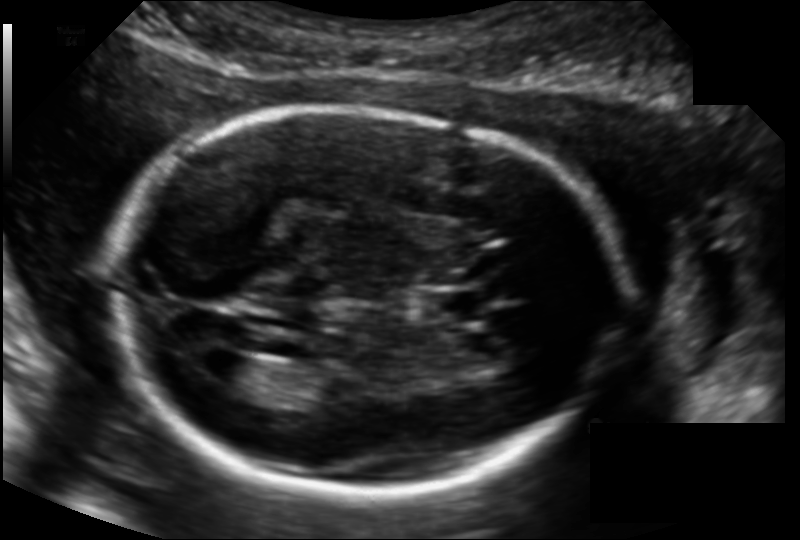
Estimate the fetal head circumference from this 2D ultrasound.

Head circumference: 193.8 mm (image width 107.7 mm).